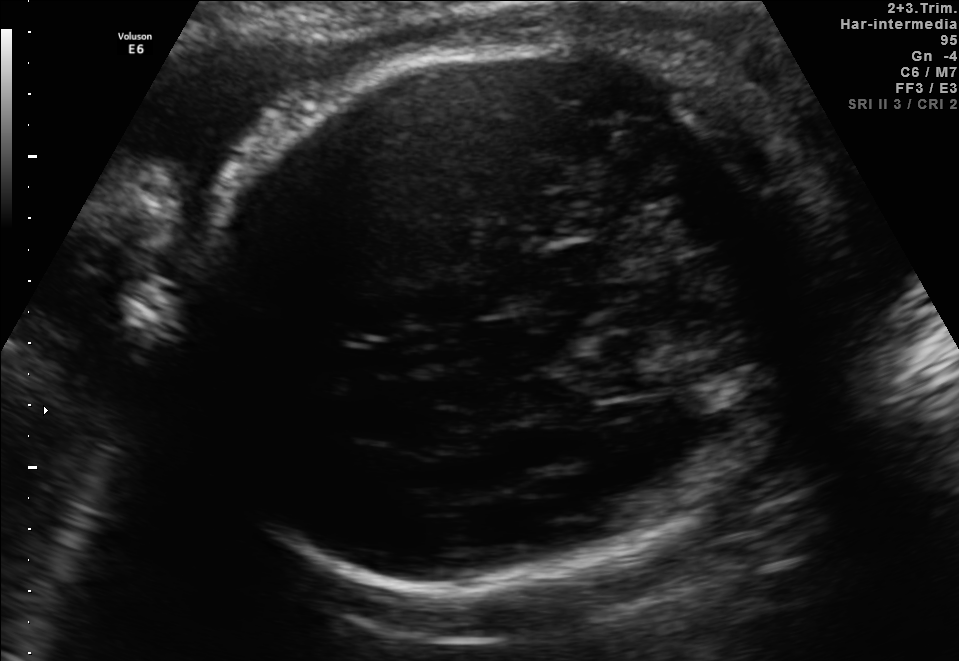
Fetal brain, trans-cerebellum plane. Give [x1,y1,x2,y2] bounding boxes for each visible structure among: fetal head, CSP, LV.

Head: [187,44,762,587]